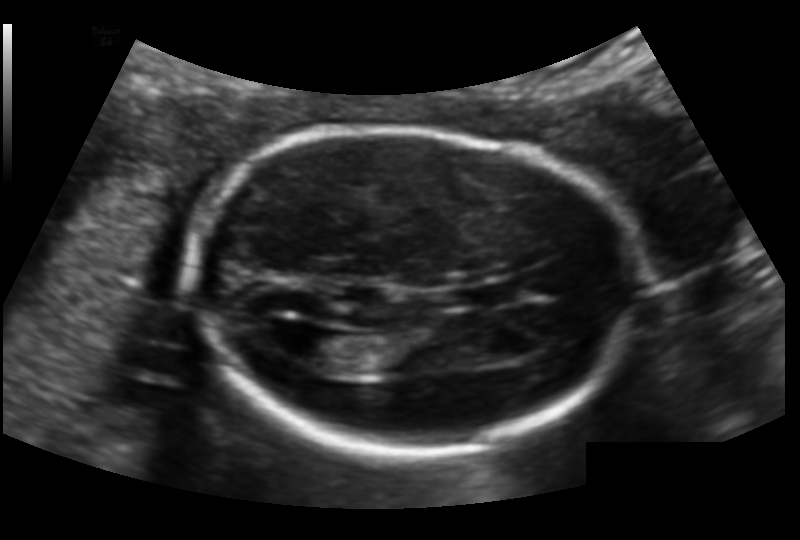
Fetal head ultrasound. Image width: 105.5 mm. Where is the lateral ventricle?

Lateral ventricle bounding box: [282,320,344,368]